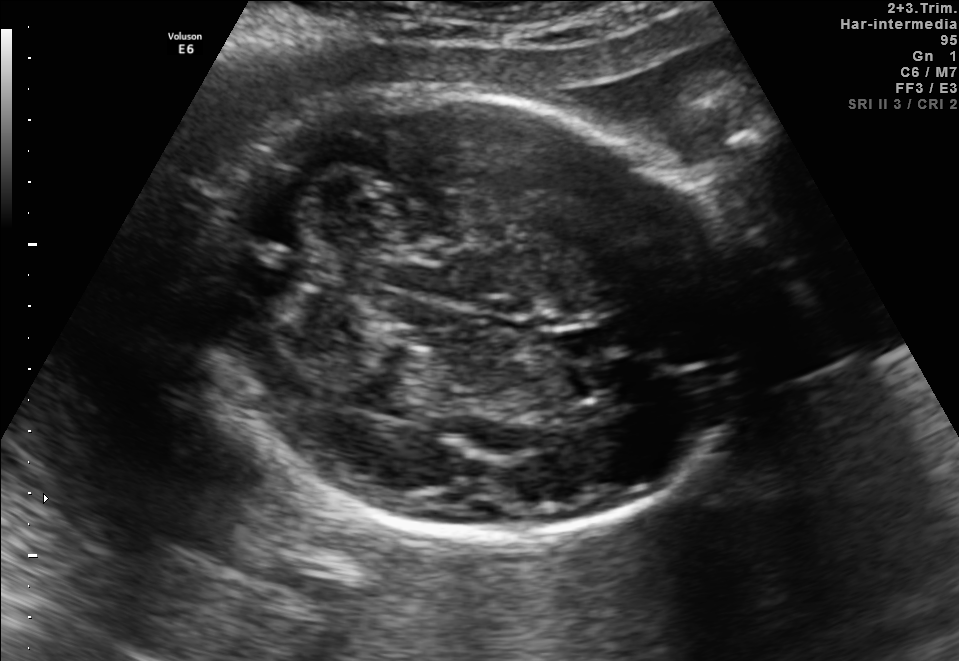
Fetal brain, trans-cerebellum plane. Locate the fetal head.

Head: [189,90,750,539]